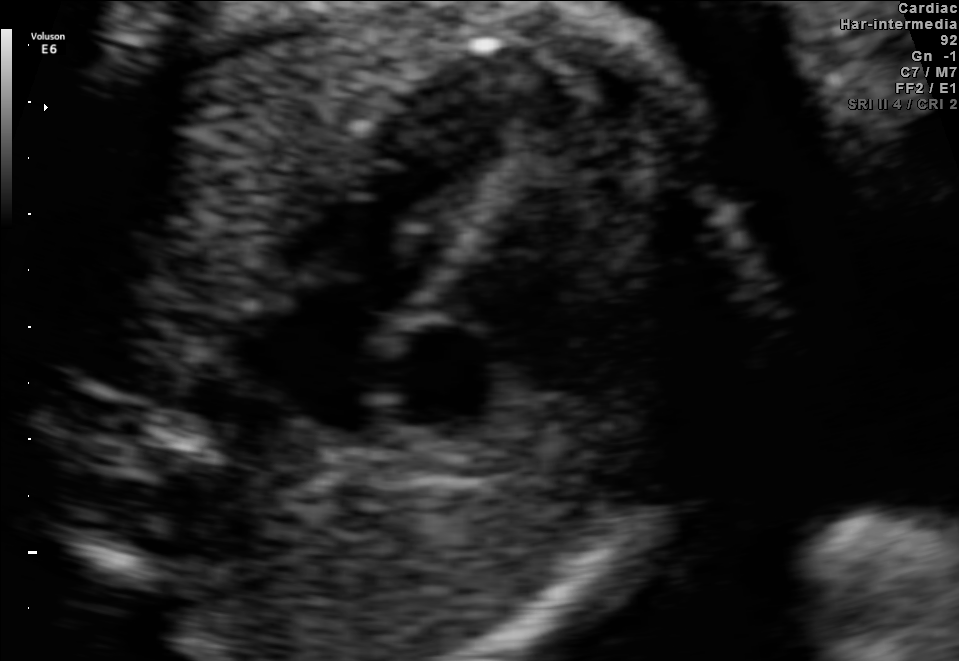
Identify the standard plane in this ultrasound image: fetal abdomen, fetal brain, fetal femur, fetal thorax, maternal cervix, or other. If it's fetal brain and one of the three standard brain planes (trans-thalamic, trans-cerebellum, trans-ventricular), name which.

Fetal thorax